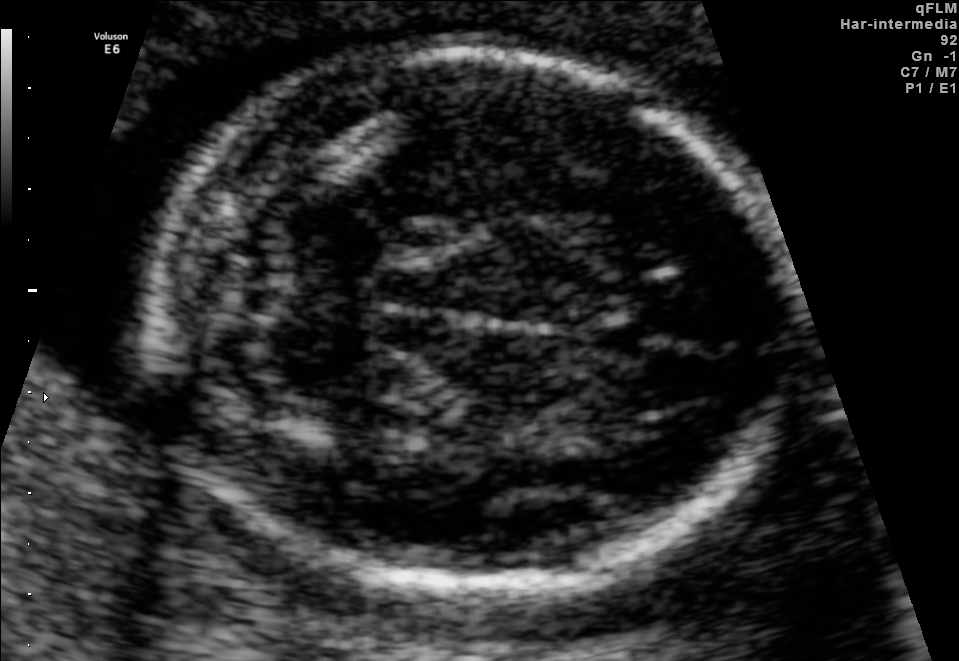
In this fetal brain, trans-cerebellum plane, give the bounding box of the fetal head.

[154,47,799,600]